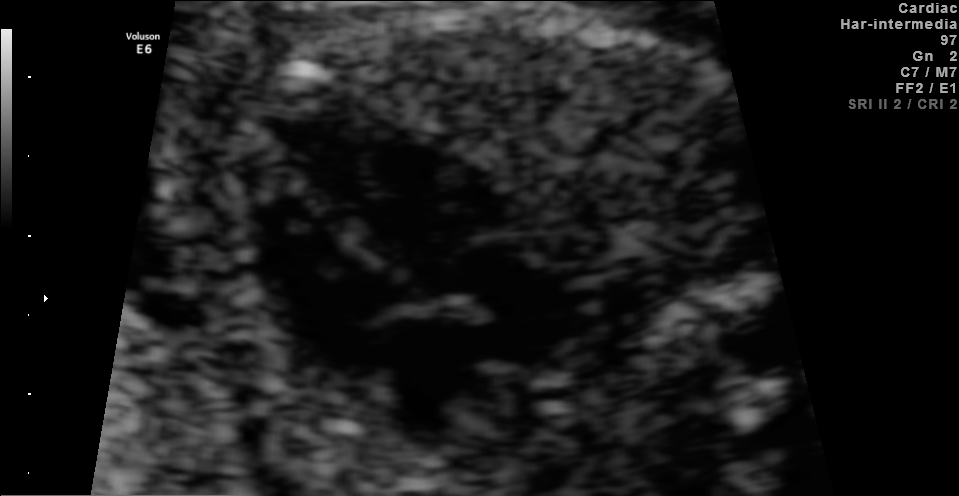
Which standard ultrasound plane is shown: fetal abdomen, fetal brain, fetal femur, fetal thorax, maternal cervix, or other? If it's fetal brain and one of the three standard brain planes (trans-thalamic, trans-cerebellum, trans-ventricular), name which.

Fetal thorax